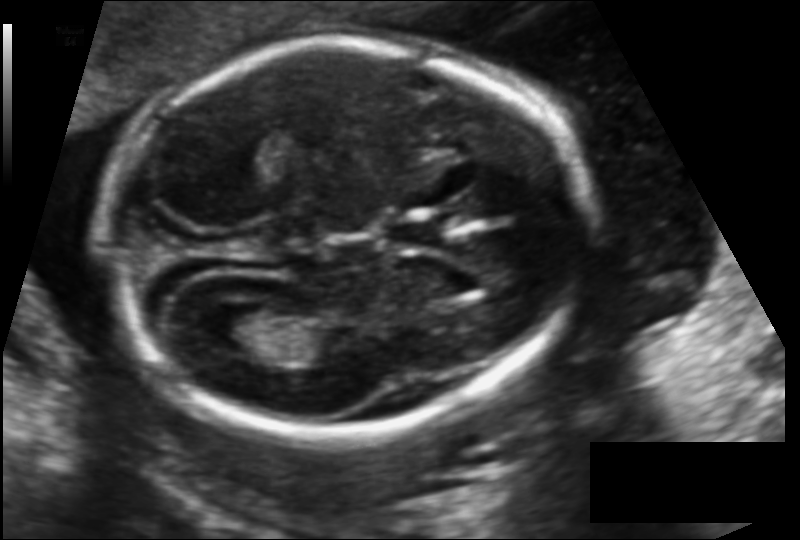
Fetal head ultrasound. Image width: 98.7 mm. Locate the cavum septum pellucidum.

CSP: [386,211,451,252]